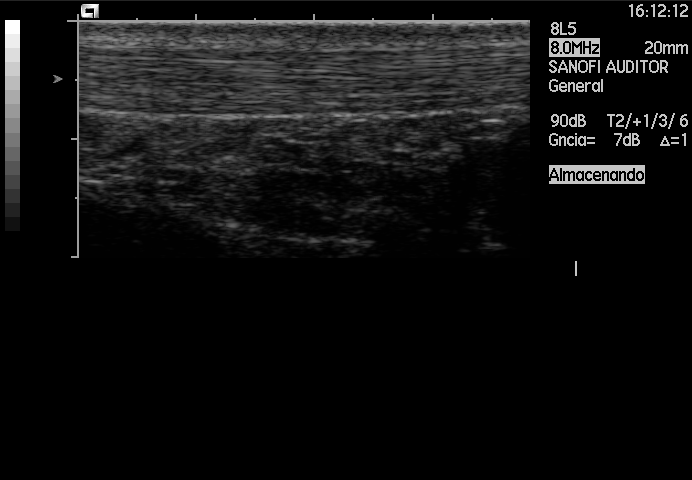
Identify the standard plane in this ultrasound image: fetal abdomen, fetal brain, fetal femur, fetal thorax, maternal cervix, or other. If it's fetal brain and one of the three standard brain planes (trans-thalamic, trans-cerebellum, trans-ventricular), name which.

Other